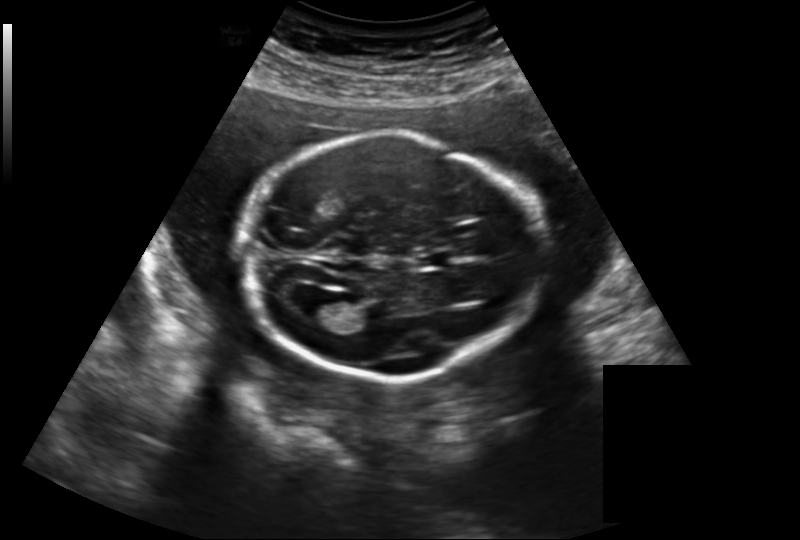
Fetal head ultrasound. Image width: 175.2 mm. Give [x1,y1,x2,y2] bounding boxes for each visible structure among: fetal head, CSP, LV.

Head: [241,133,542,381]
CSP: [417,250,453,269]
Lateral ventricle: [300,286,352,330]